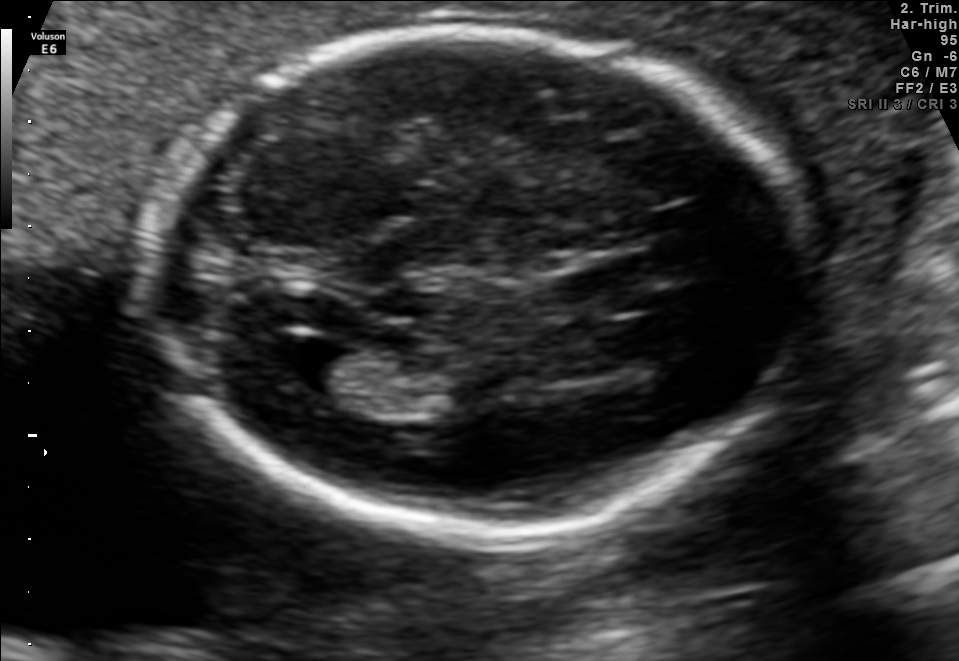
In this fetal brain, trans-ventricular plane, give the bounding box of the cavum septum pellucidum.

[520,258,618,320]